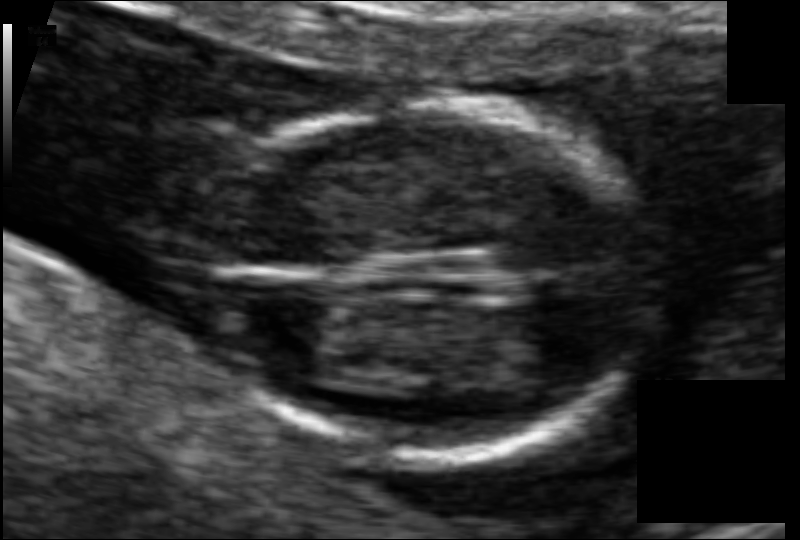
From this fetal ultrasound, estimate the head circumference (image width 51.8 mm).

Head circumference: 84.0 mm.